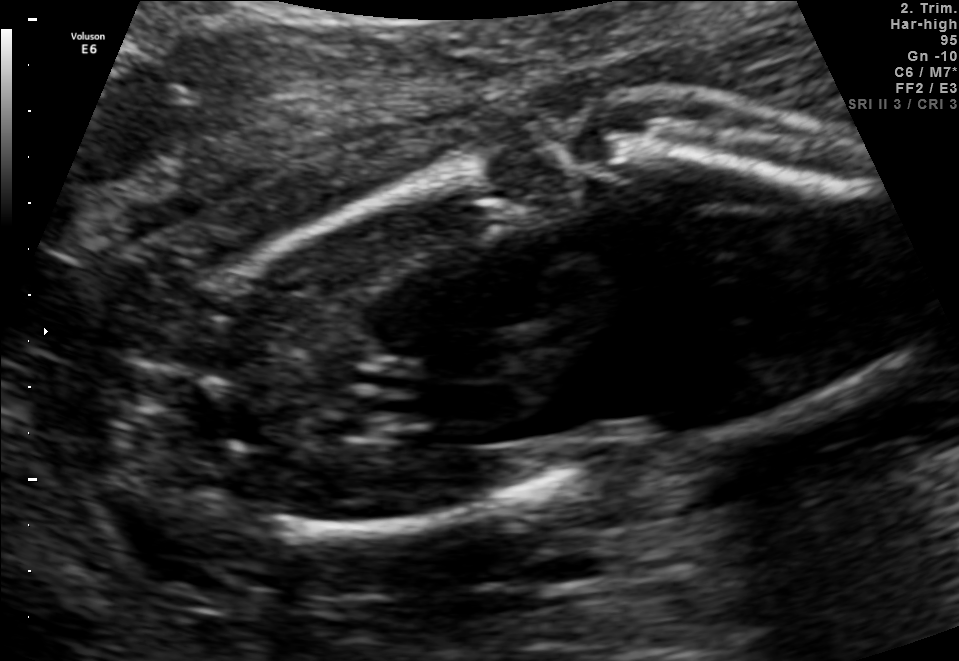
Which standard ultrasound plane is shown: fetal abdomen, fetal brain, fetal femur, fetal thorax, maternal cervix, or other? If it's fetal brain and one of the three standard brain planes (trans-thalamic, trans-cerebellum, trans-ventricular), name which.

Fetal femur